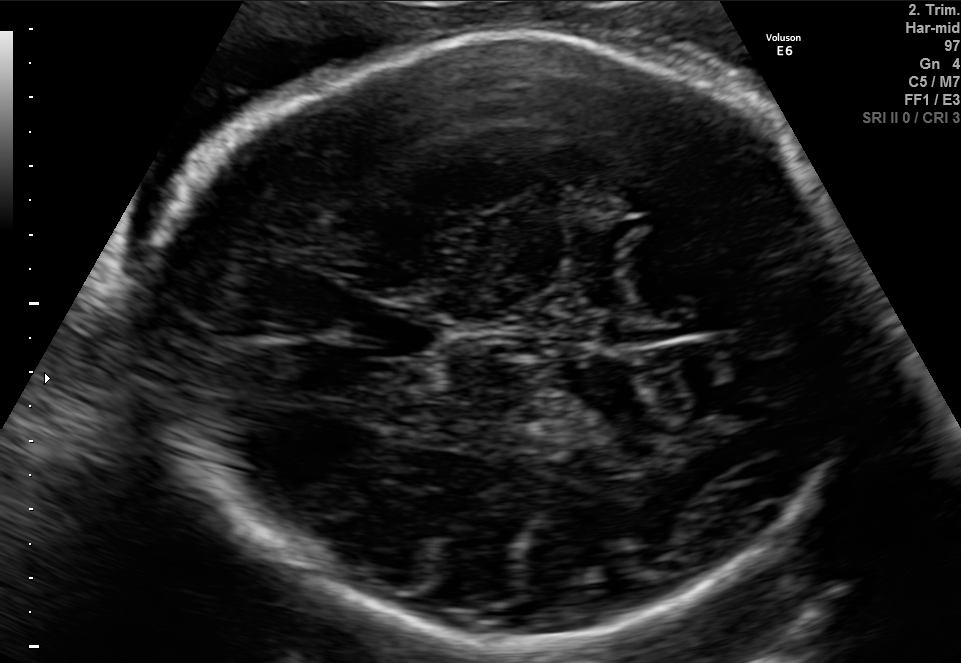
Fetal brain, trans-thalamic plane. Locate the cavum septum pellucidum.

CSP: [361,304,444,363]